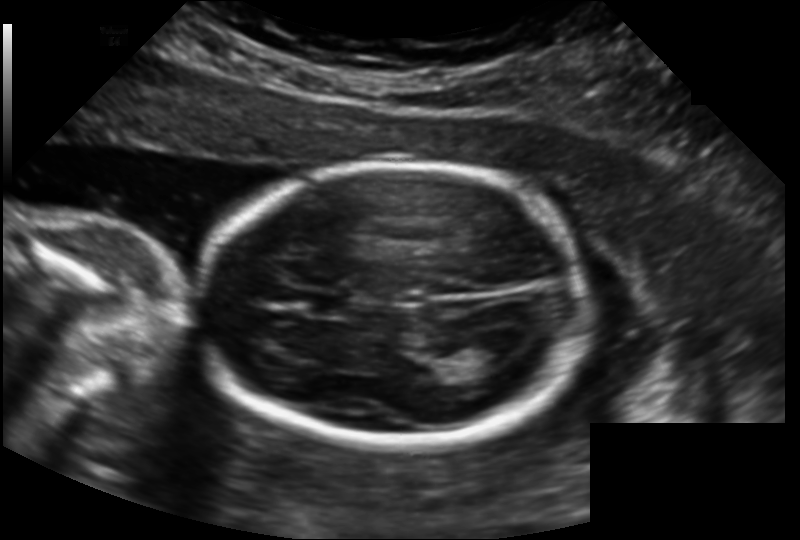
Fetal head ultrasound. Image width: 126.2 mm. Where is the cavum septum pellucidum?

CSP bounding box: [310,291,355,319]